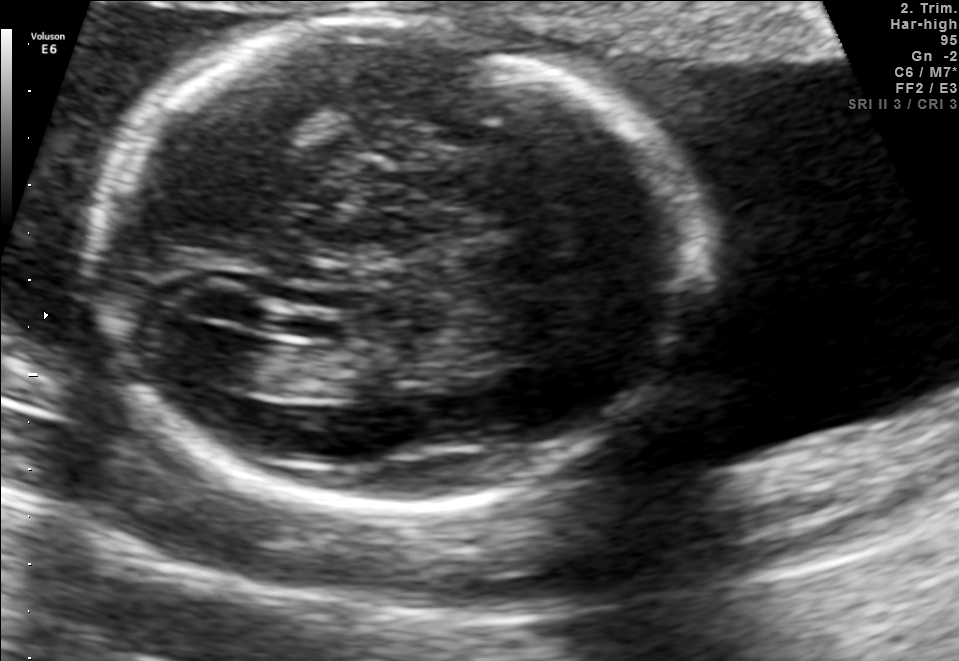
Fetal brain, trans-ventricular plane. Give [x1,y1,x2,y2] bounding boxes for each visible structure among: fetal head, CSP, LV.

Head: [81,6,708,523]
Lateral ventricle: [188,323,279,393]